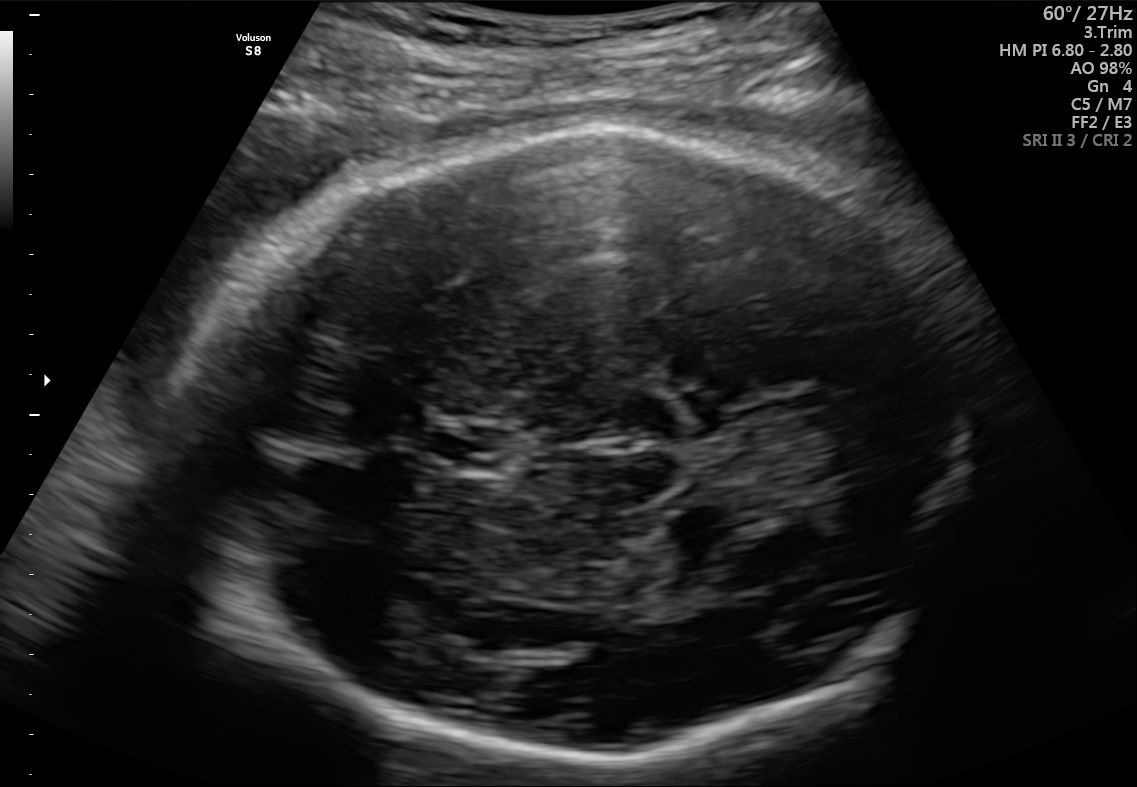
Fetal brain, trans-thalamic plane. Locate the cavum septum pellucidum.

CSP: [425,422,511,474]